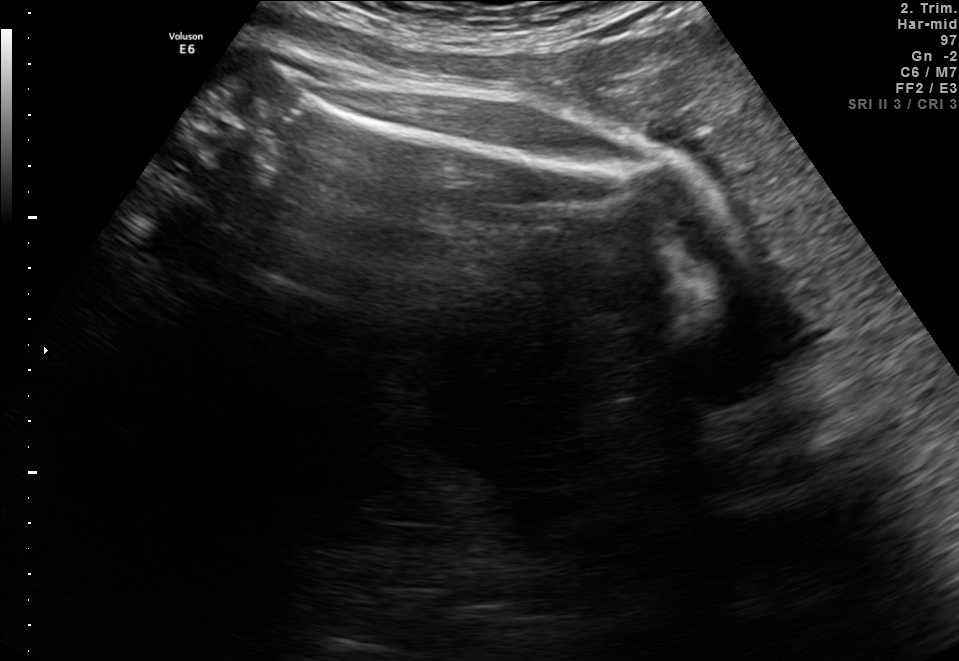
Identify the standard plane in this ultrasound image: fetal abdomen, fetal brain, fetal femur, fetal thorax, maternal cervix, or other. If it's fetal brain and one of the three standard brain planes (trans-thalamic, trans-cerebellum, trans-ventricular), name which.

Fetal femur